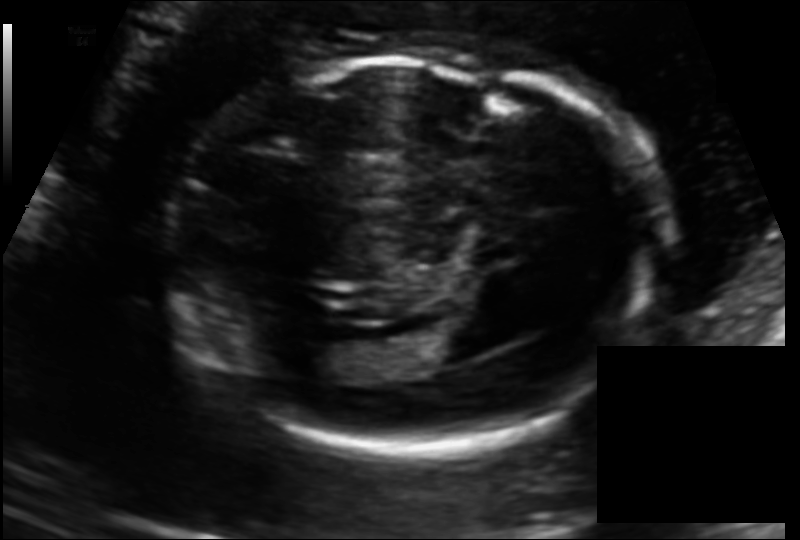
Fetal head ultrasound. Image width: 100.0 mm. Locate the fetal head and, if visible, the cavum septum pellucidum (CSP) and lateral ventricle (LV). Give bounding boxes as [x1,y1,x2,y2].

Head: [169,60,653,450]